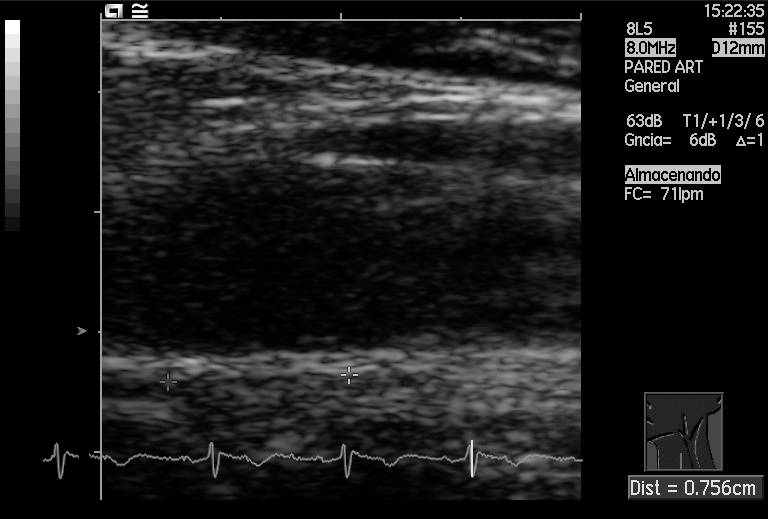
Identify the standard plane in this ultrasound image: fetal abdomen, fetal brain, fetal femur, fetal thorax, maternal cervix, or other. If it's fetal brain and one of the three standard brain planes (trans-thalamic, trans-cerebellum, trans-ventricular), name which.

Other